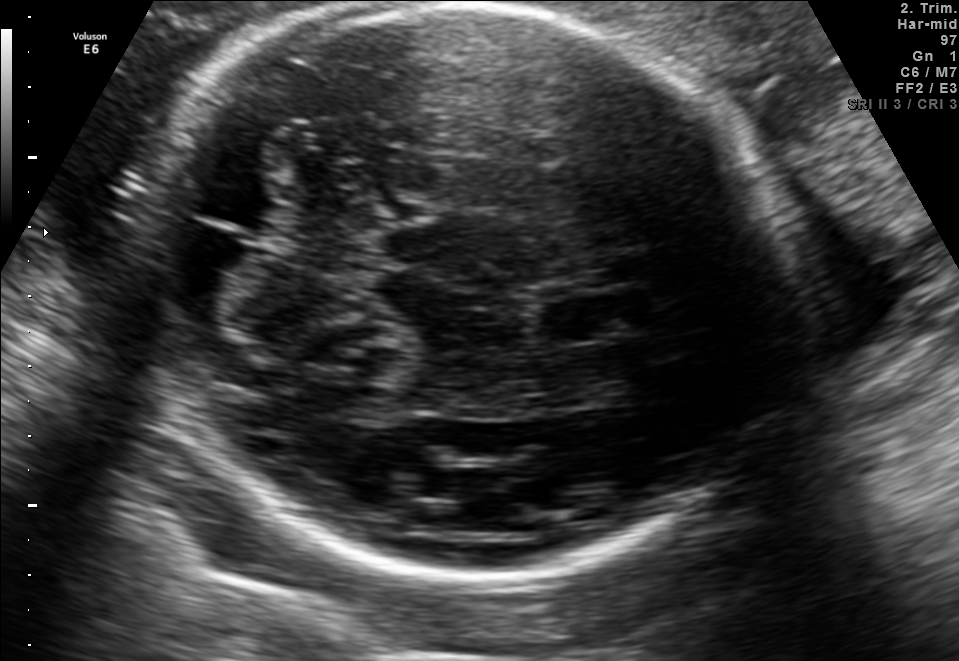
Fetal brain, trans-cerebellum plane. Locate the cavum septum pellucidum.

CSP: [535,290,645,347]